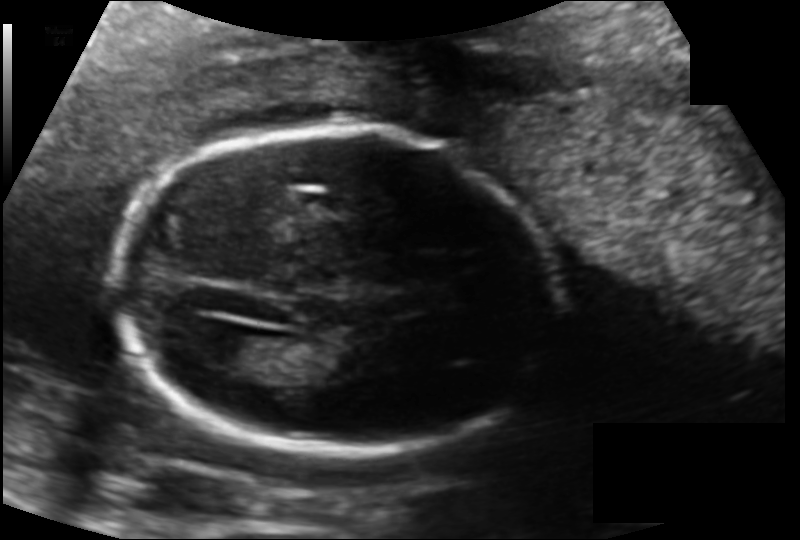
Fetal head ultrasound. Image width: 107.0 mm. Give [x1,y1,x2,y2] bounding boxes for each visible structure among: fetal head, CSP, LV.

Head: [115,127,556,453]
Lateral ventricle: [197,329,267,375]